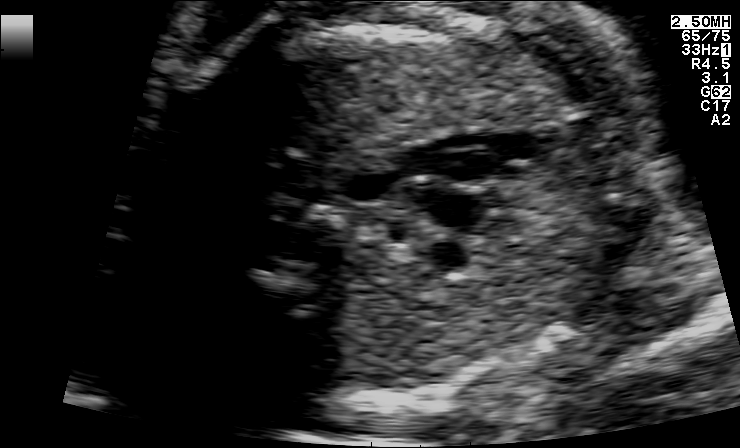
This is a 2D ultrasound frame. Does it show fetal abdomen, fetal brain, fetal femur, fetal thorax, maternal cervix, or other? If it's fetal brain and one of the three standard brain planes (trans-thalamic, trans-cerebellum, trans-ventricular), name which.

Other